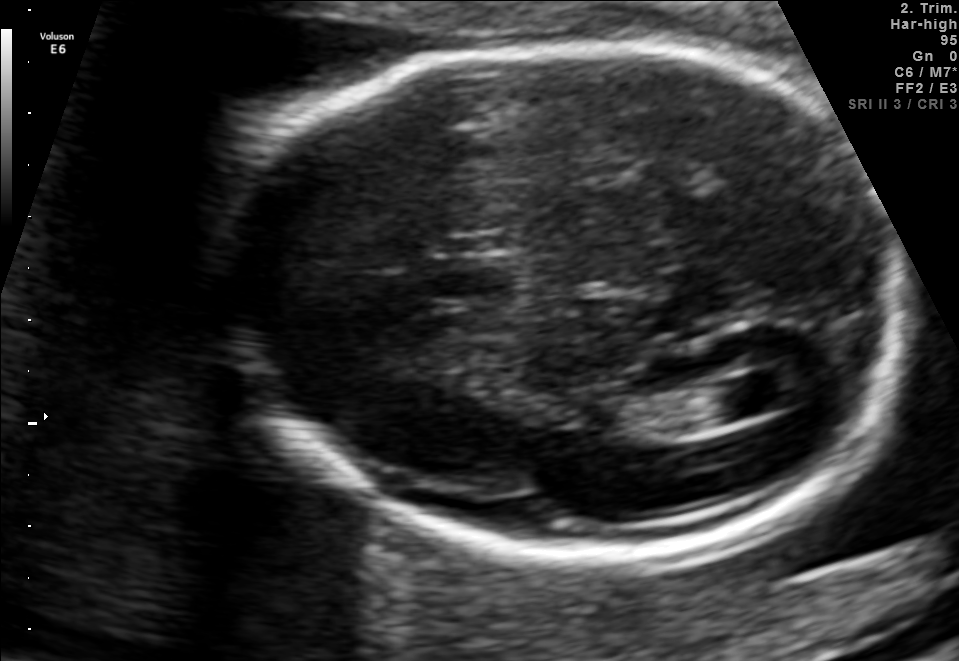
In this fetal brain, trans-ventricular plane, give the bounding box of the cavum septum pellucidum.

[424,255,516,304]